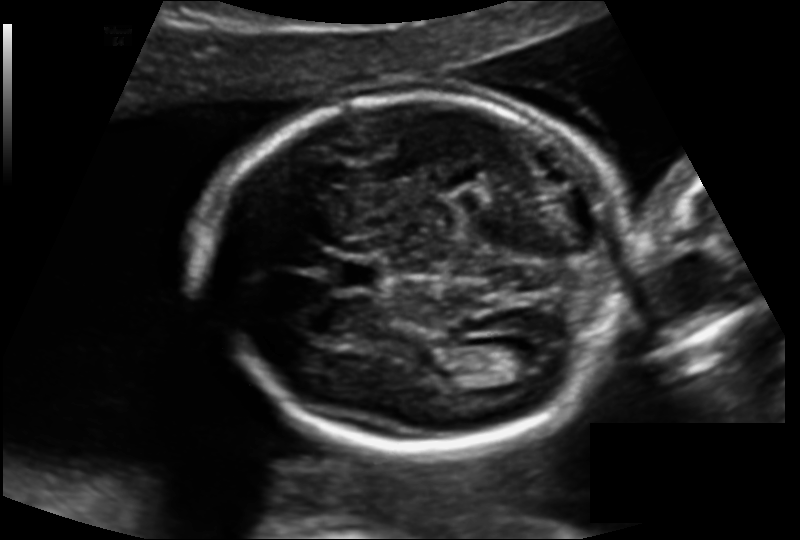
Estimate the fetal head circumference from this 2D ultrasound.

Head circumference: 174.0 mm (image width 110.2 mm).